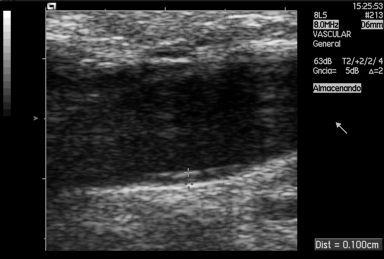
This is a 2D ultrasound frame. Does it show fetal abdomen, fetal brain, fetal femur, fetal thorax, maternal cervix, or other? If it's fetal brain and one of the three standard brain planes (trans-thalamic, trans-cerebellum, trans-ventricular), name which.

Other